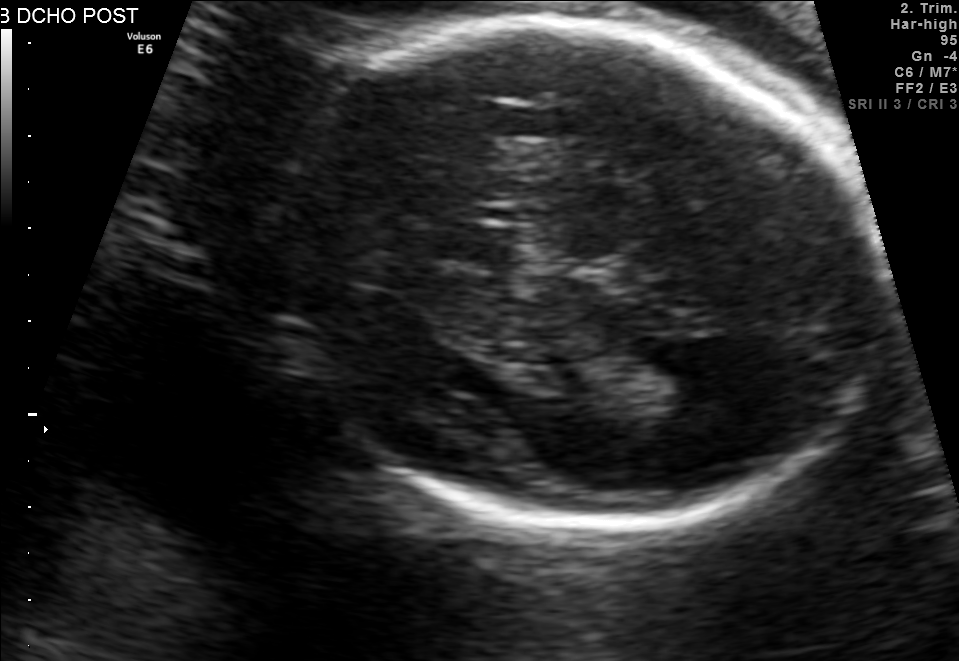
In this fetal brain, trans-thalamic plane, give the bounding box of the cavum septum pellucidum.

[443,221,516,265]